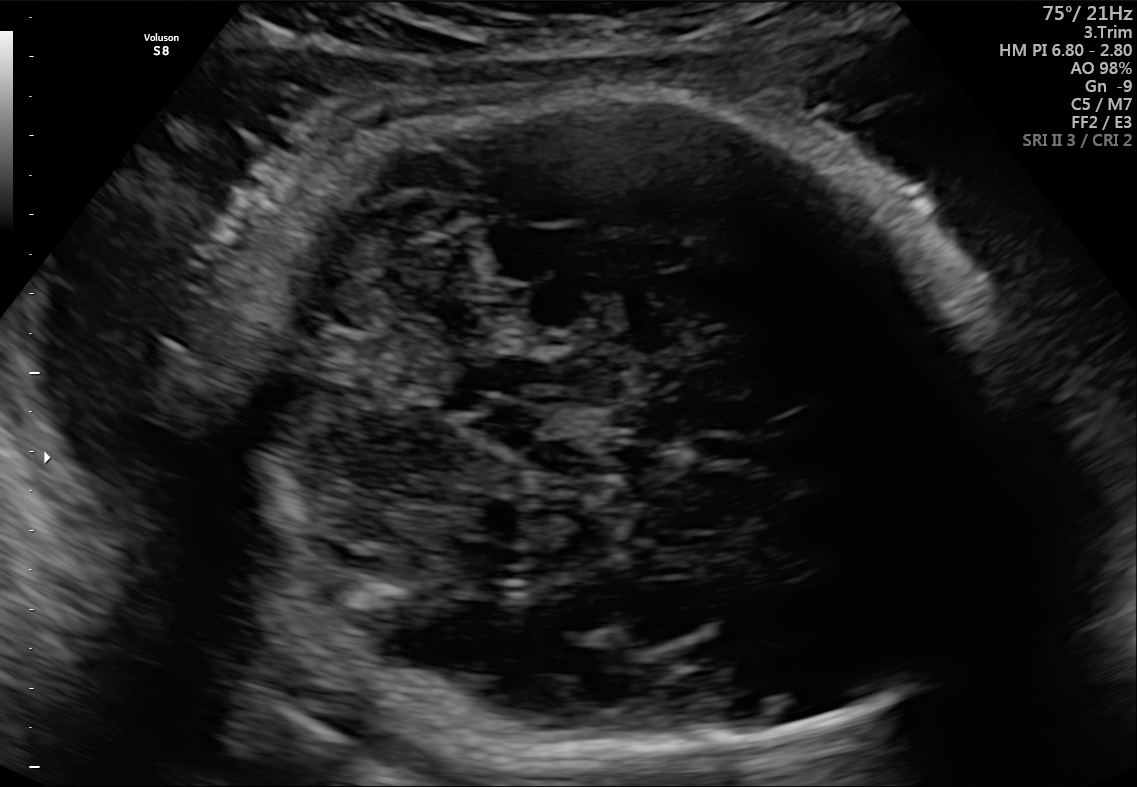
In this fetal brain, trans-cerebellum plane, give bounding boxes for the head outline, cavum septum pellucidum (CSP), and lateral ventricle (LV), where visible.

Head: [199,85,1014,762]